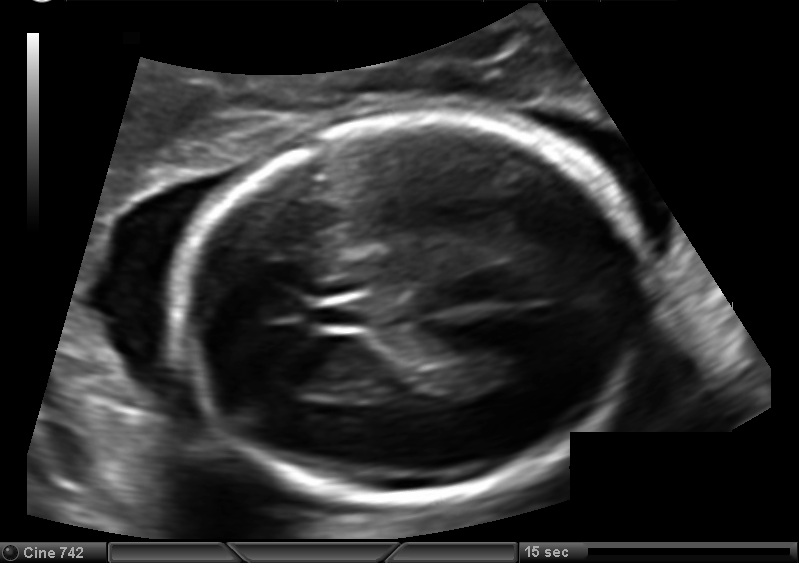
In this fetal head ultrasound, give the bounding box of the lateral ventricle. Image width: 101.4 mm.

[465,339,536,392]